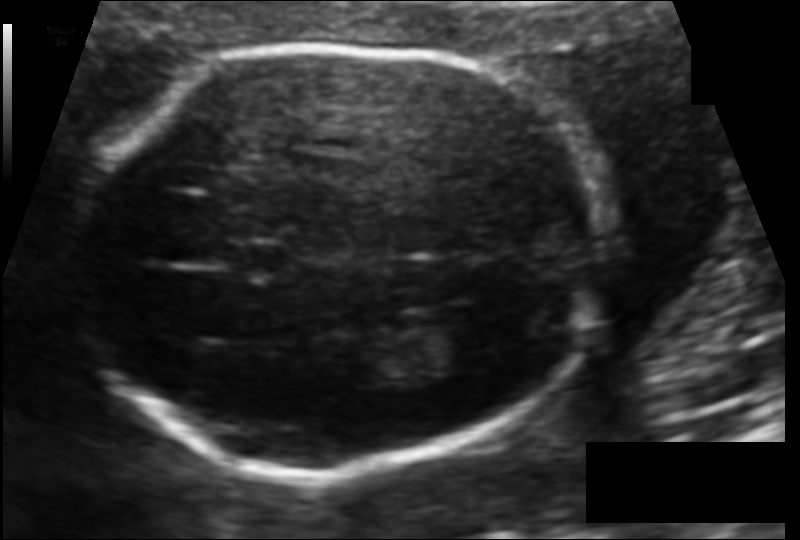
Estimate the fetal head circumference from this 2D ultrasound. Image width: 86.3 mm.

Head circumference: 168.5 mm.